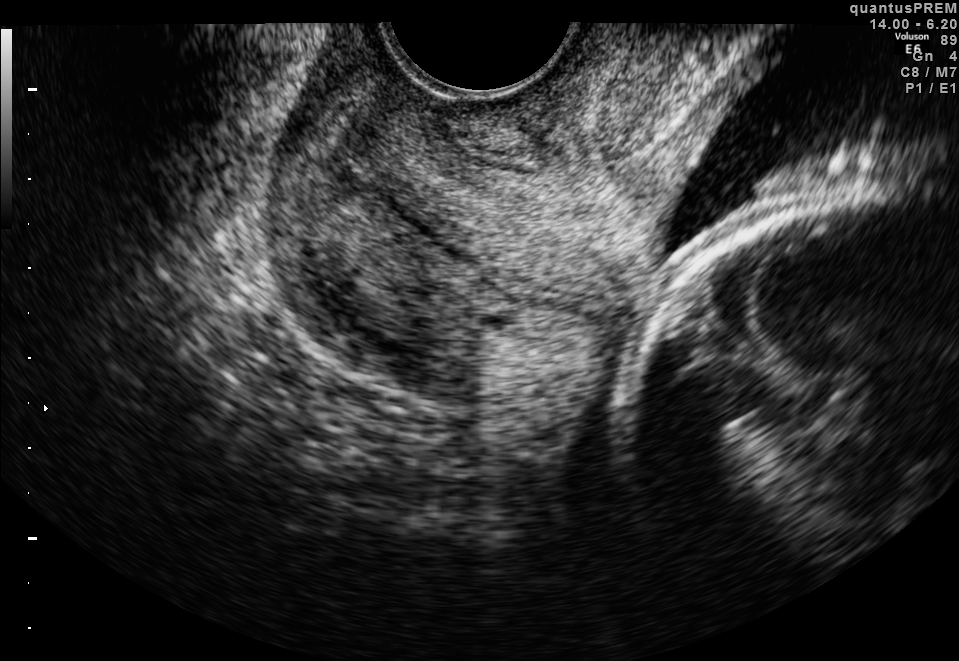
This is a 2D ultrasound frame. Does it show fetal abdomen, fetal brain, fetal femur, fetal thorax, maternal cervix, or other? If it's fetal brain and one of the three standard brain planes (trans-thalamic, trans-cerebellum, trans-ventricular), name which.

Maternal cervix